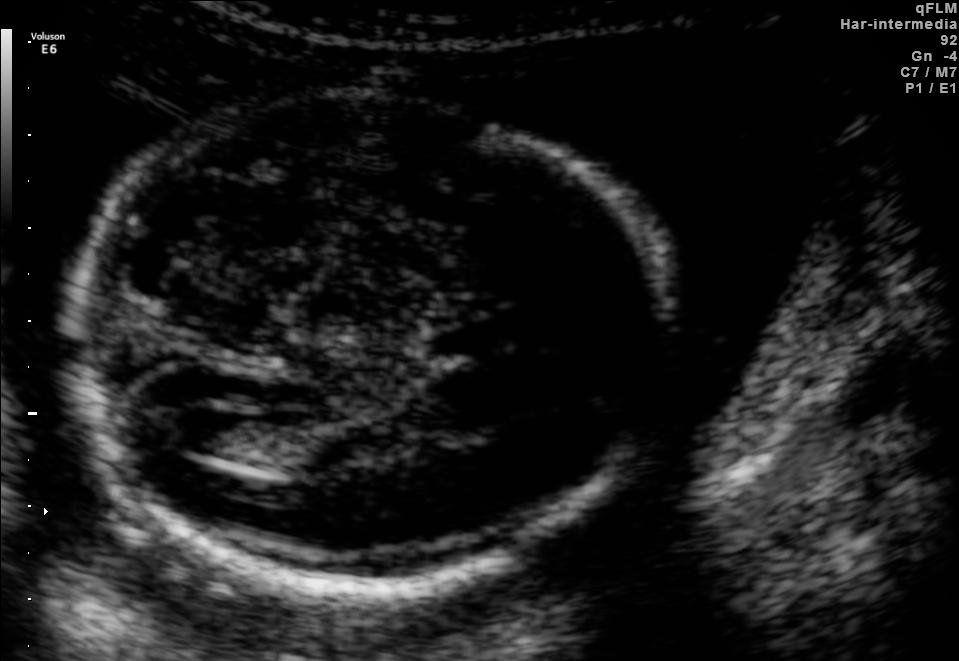
Fetal brain, trans-ventricular plane. Give [x1,y1,x2,y2] bounding boxes for each visible structure among: fetal head, CSP, LV.

Head: [51,87,688,598]
Lateral ventricle: [165,401,250,462]